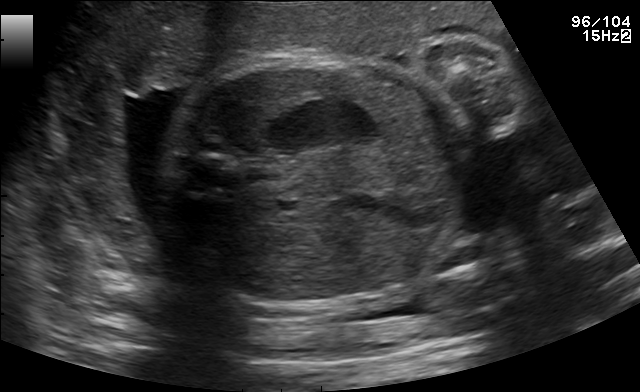
Which standard ultrasound plane is shown: fetal abdomen, fetal brain, fetal femur, fetal thorax, maternal cervix, or other? If it's fetal brain and one of the three standard brain planes (trans-thalamic, trans-cerebellum, trans-ventricular), name which.

Fetal abdomen